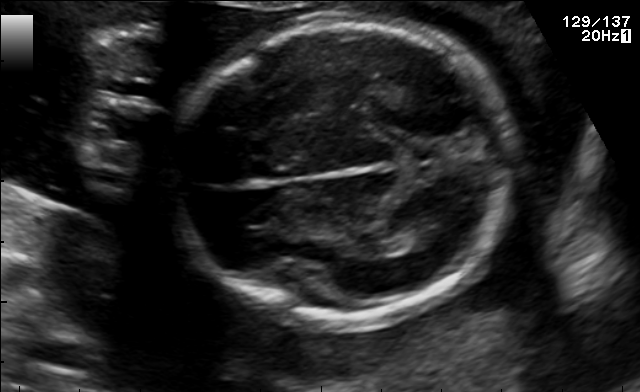
In this fetal brain, trans-thalamic plane, give bounding boxes for the head outline, cavum septum pellucidum (CSP), and lateral ventricle (LV), where visible.

Head: [171,25,515,323]
Lateral ventricle: [395,218,449,254]